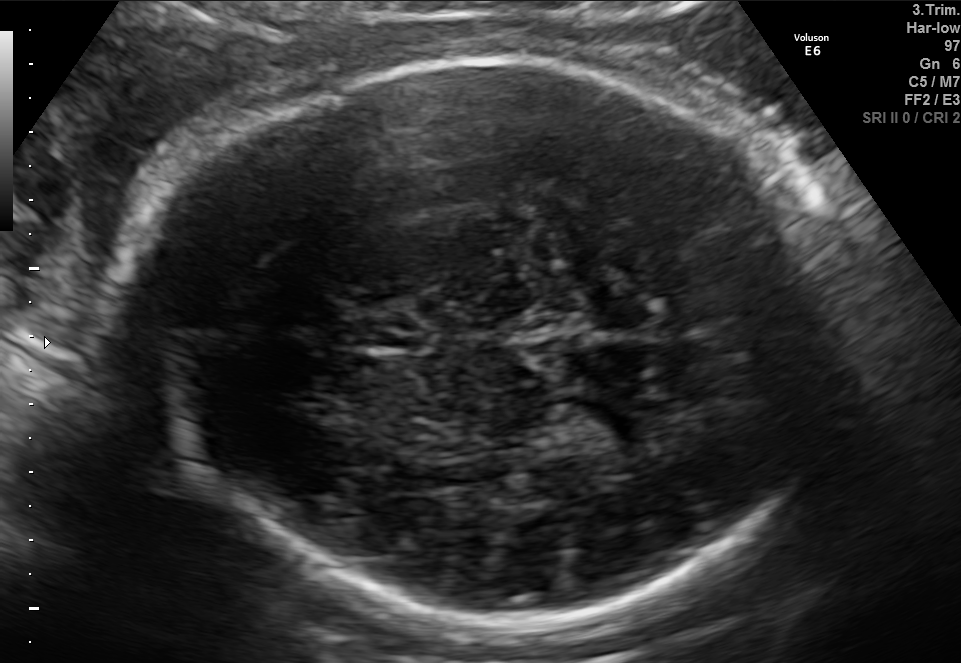
Fetal brain, trans-thalamic plane. Locate the fetal head and, if visible, the cavum septum pellucidum (CSP) and lateral ventricle (LV). Give bounding boxes as [x1,y1,x2,y2].

Head: [123,57,844,620]